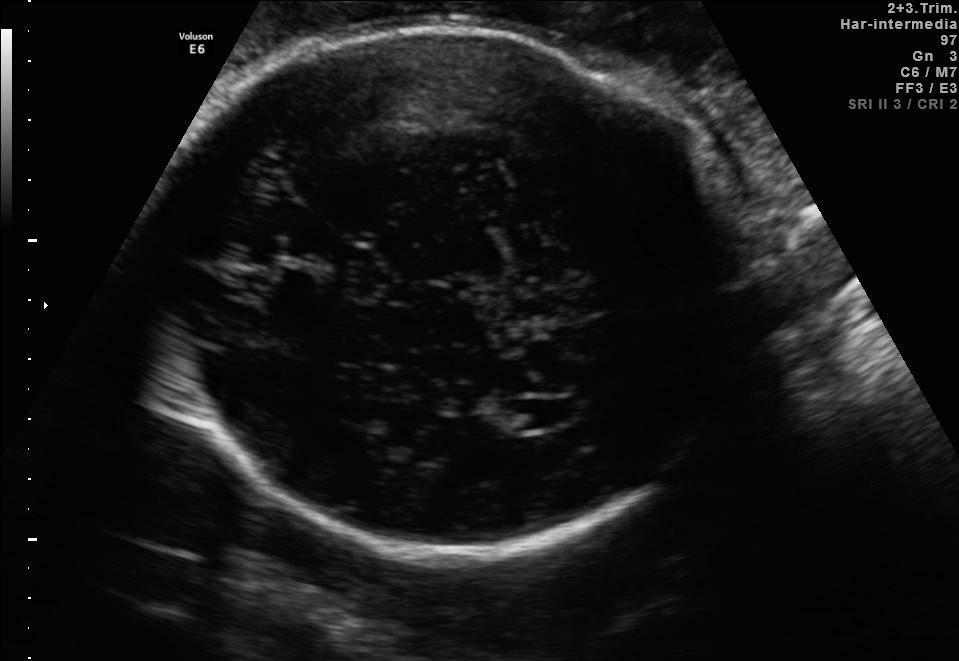
Fetal brain, trans-ventricular plane. Give [x1,y1,x2,y2] bounding boxes for each visible structure among: fetal head, CSP, LV.

Head: [147,22,762,559]
Lateral ventricle: [510,389,584,431]